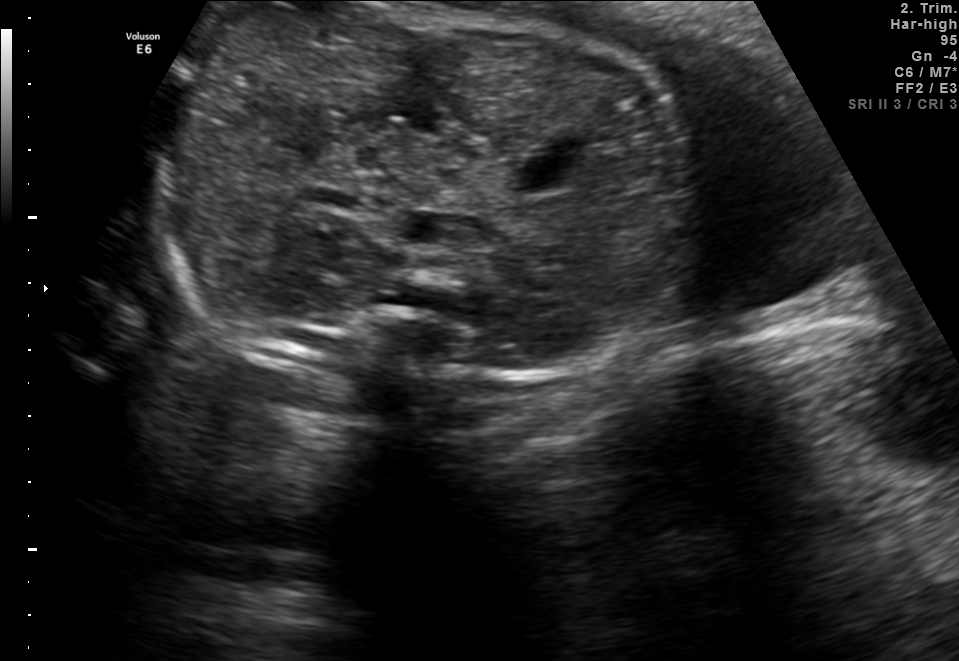
Which standard ultrasound plane is shown: fetal abdomen, fetal brain, fetal femur, fetal thorax, maternal cervix, or other? If it's fetal brain and one of the three standard brain planes (trans-thalamic, trans-cerebellum, trans-ventricular), name which.

Other